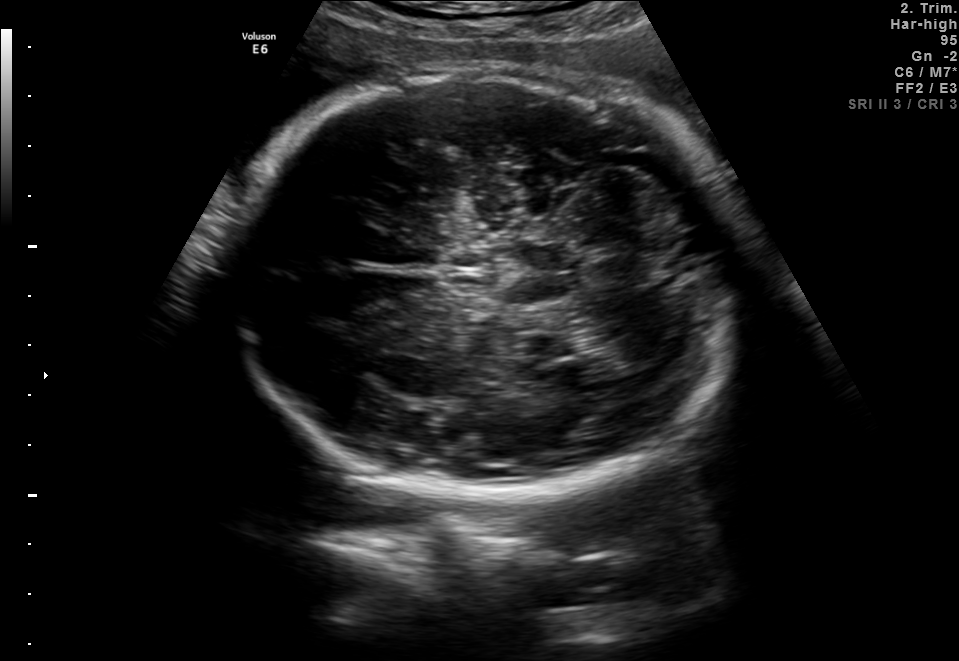
Fetal brain, trans-cerebellum plane. Give [x1,y1,x2,y2] bounding boxes for each visible structure among: fetal head, CSP, LV.

Head: [233,69,736,496]